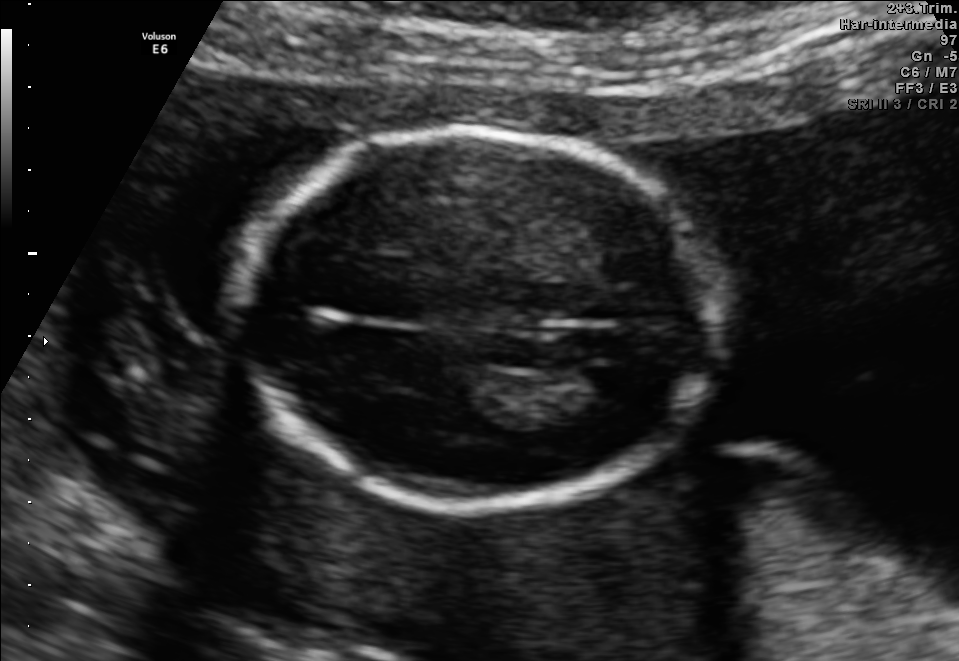
In this fetal brain, trans-ventricular plane, give the bounding box of the fetal head.

[226,122,737,515]